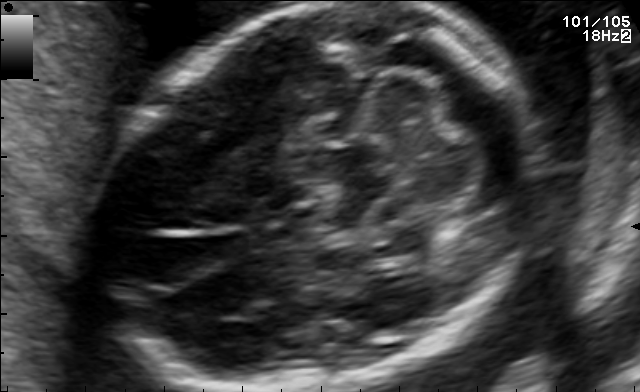
Fetal brain, trans-cerebellum plane. Where is the fetal head?

Head bounding box: [119,4,521,391]